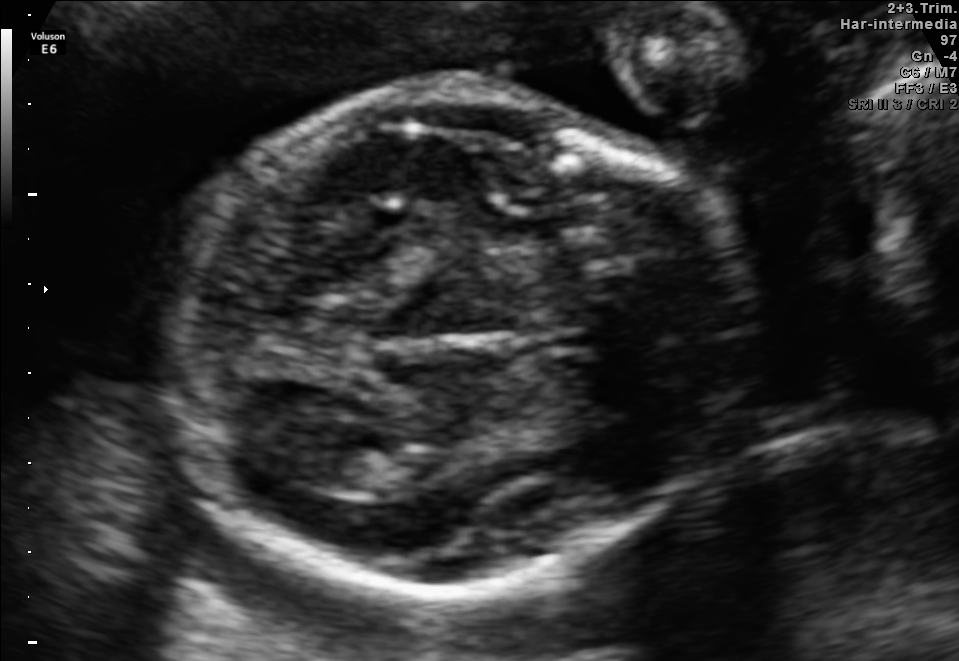
Fetal brain, trans-thalamic plane. Locate the lateral ventricle.

Lateral ventricle: [304,439,393,496]